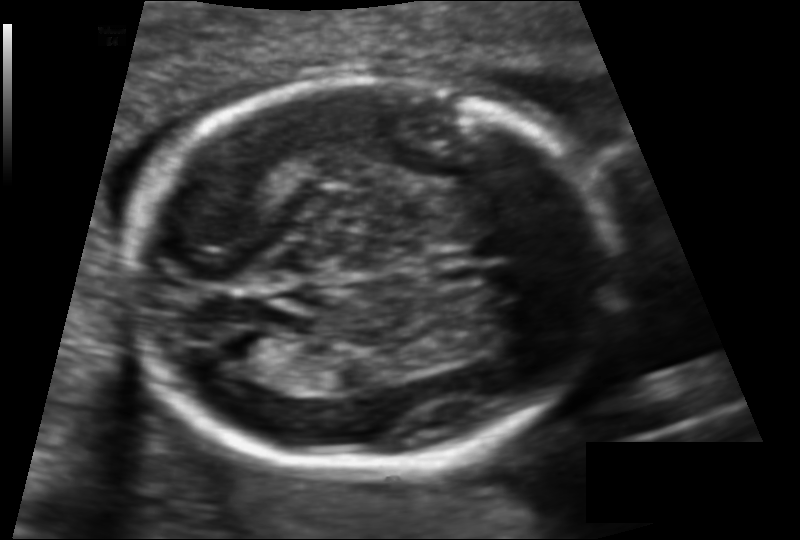
In this fetal head ultrasound, give the bounding box of the lateral ventricle. Image width: 94.9 mm.

[208,322,283,377]